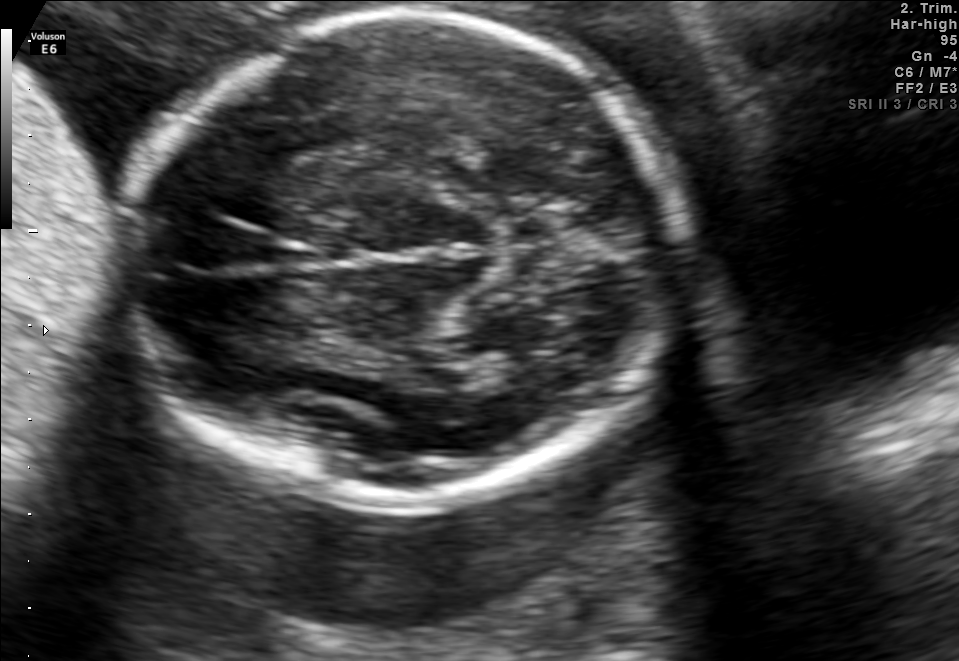
In this fetal brain, trans-thalamic plane, give bounding boxes for the head outline, cavum septum pellucidum (CSP), and lateral ventricle (LV), where visible.

Head: [121,16,684,501]